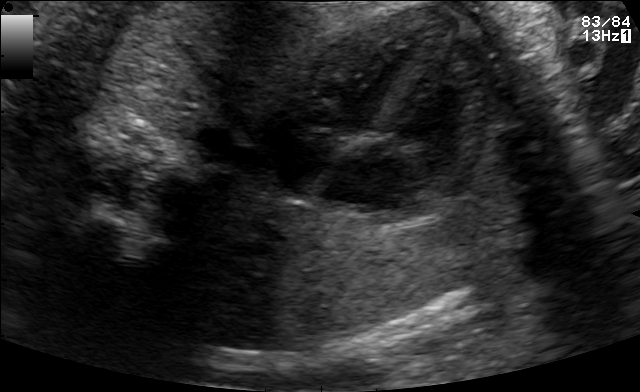
Classify this ultrasound image as one of these — fetal abdomen, fetal brain, fetal femur, fetal thorax, maternal cervix, or other. If it's fetal brain and one of the three standard brain planes (trans-thalamic, trans-cerebellum, trans-ventricular), name which.

Fetal thorax